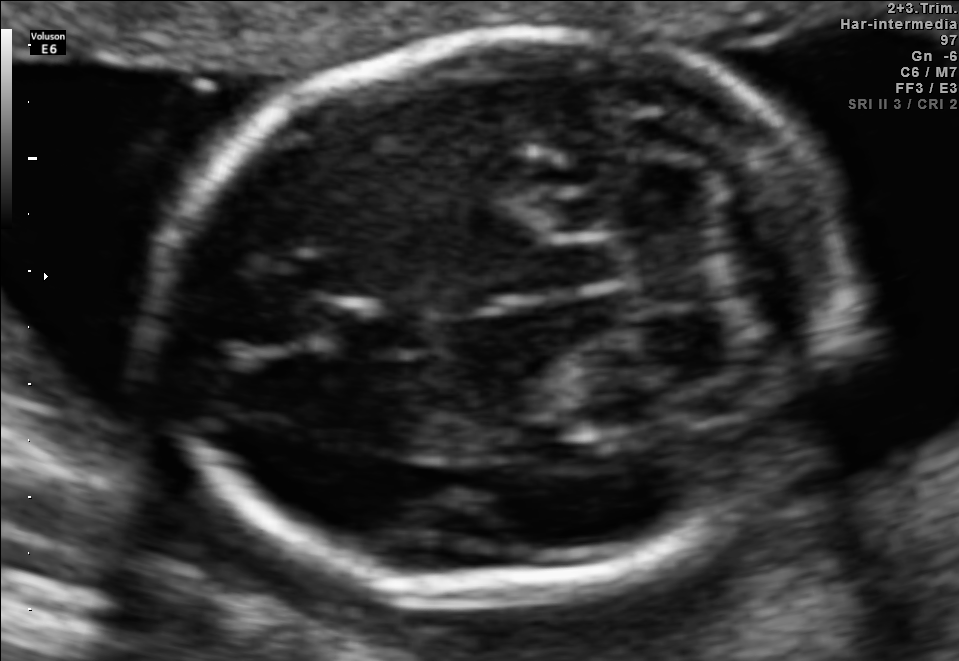
In this fetal brain, trans-cerebellum plane, give the bounding box of the fetal head.

[161,28,846,597]